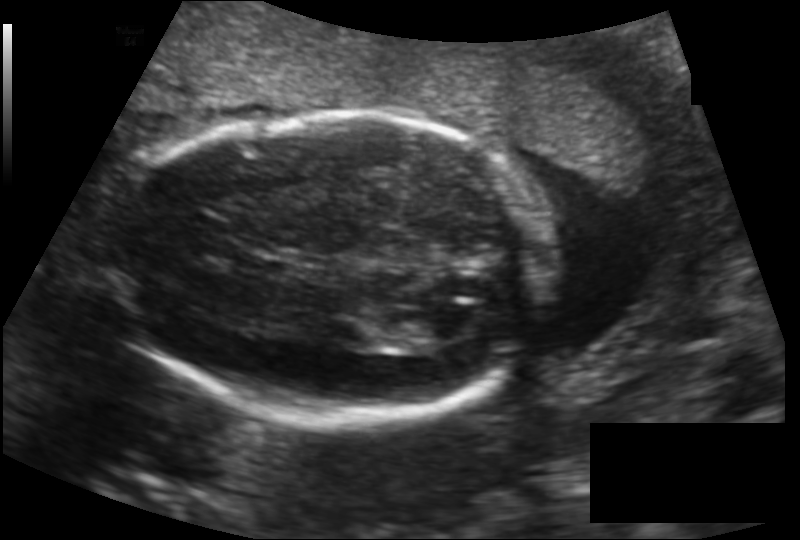
Fetal head ultrasound. Image width: 116.6 mm. Where is the fetal head?

Head bounding box: [125,111,548,427]